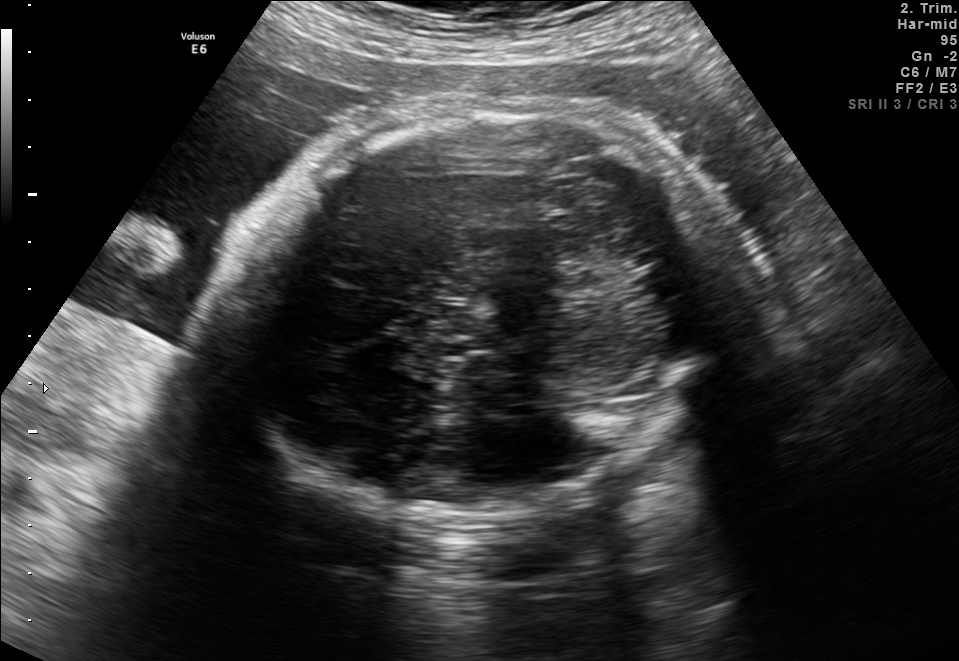
Identify the standard plane in this ultrasound image: fetal abdomen, fetal brain, fetal femur, fetal thorax, maternal cervix, or other. If it's fetal brain and one of the three standard brain planes (trans-thalamic, trans-cerebellum, trans-ventricular), name which.

Fetal brain (trans-cerebellum plane)